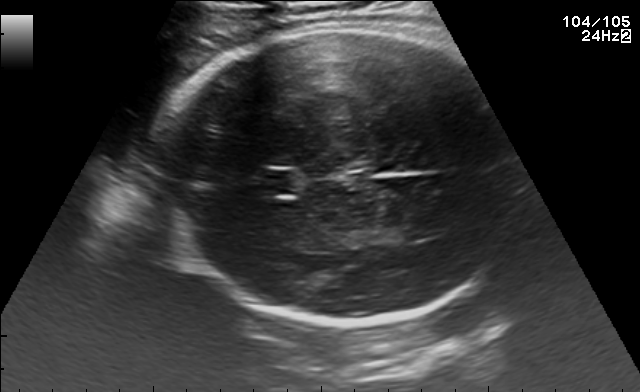
In this fetal brain, trans-thalamic plane, give the bounding box of the fetal head.

[151,24,508,326]